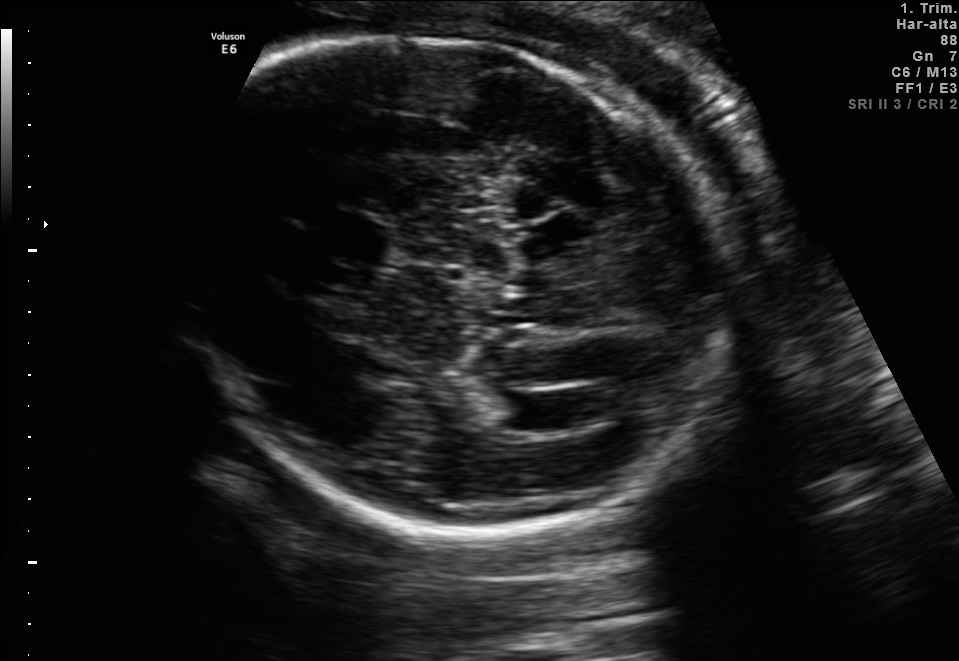
Classify this ultrasound image as one of these — fetal abdomen, fetal brain, fetal femur, fetal thorax, maternal cervix, or other. If it's fetal brain and one of the three standard brain planes (trans-thalamic, trans-cerebellum, trans-ventricular), name which.

Fetal brain (trans-ventricular plane)